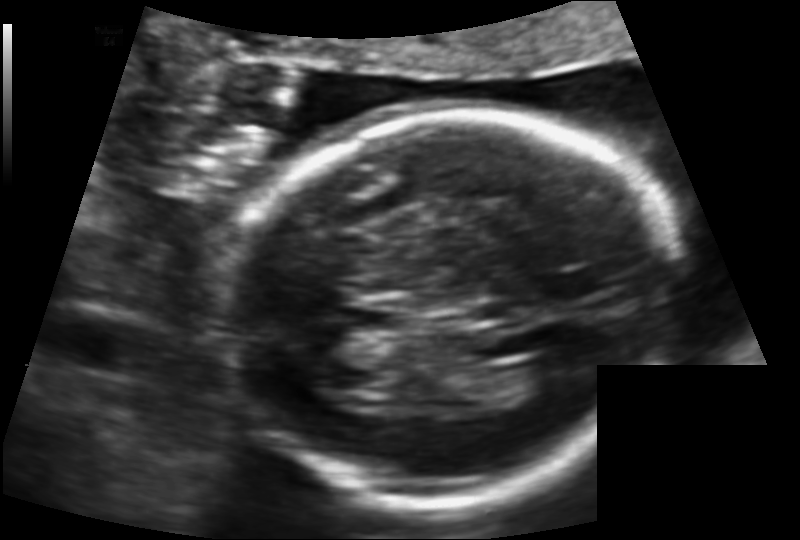
Fetal head ultrasound. Image width: 97.9 mm. Locate the fetal head and, if visible, the cavum septum pellucidum (CSP) and lateral ventricle (LV). Give bounding boxes as [x1,y1,x2,y2].

Head: [228,111,672,504]